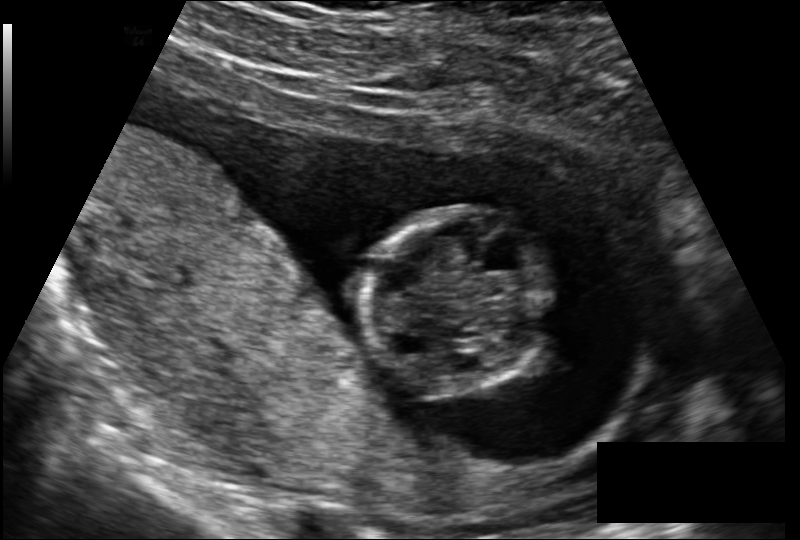
In this fetal head ultrasound, give the bounding box of the fetal head. Image width: 105.1 mm.

[360,208,552,395]